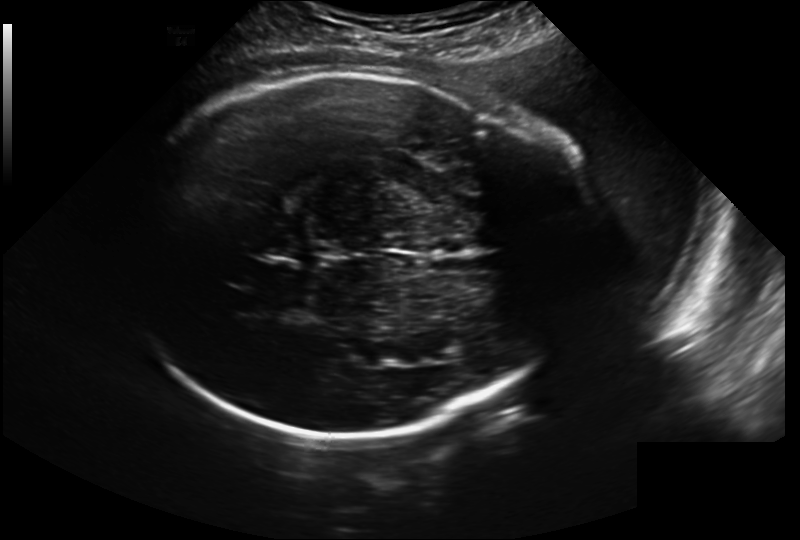
Measure the fetal head circumference shown in this ultrasound image. Image width: 192.7 mm.

Head circumference: 328.0 mm.